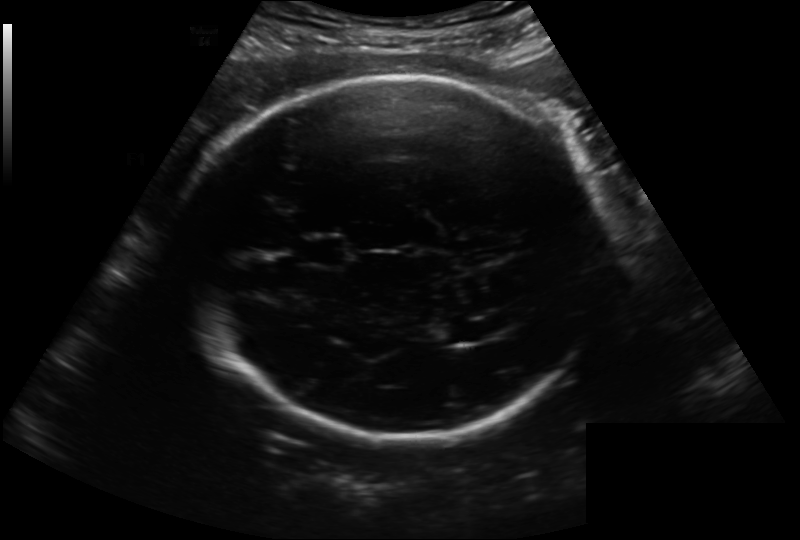
Measure the fetal head circumference shown in this ultrasound image. Image width: 177.3 mm.

Head circumference: 281.6 mm.